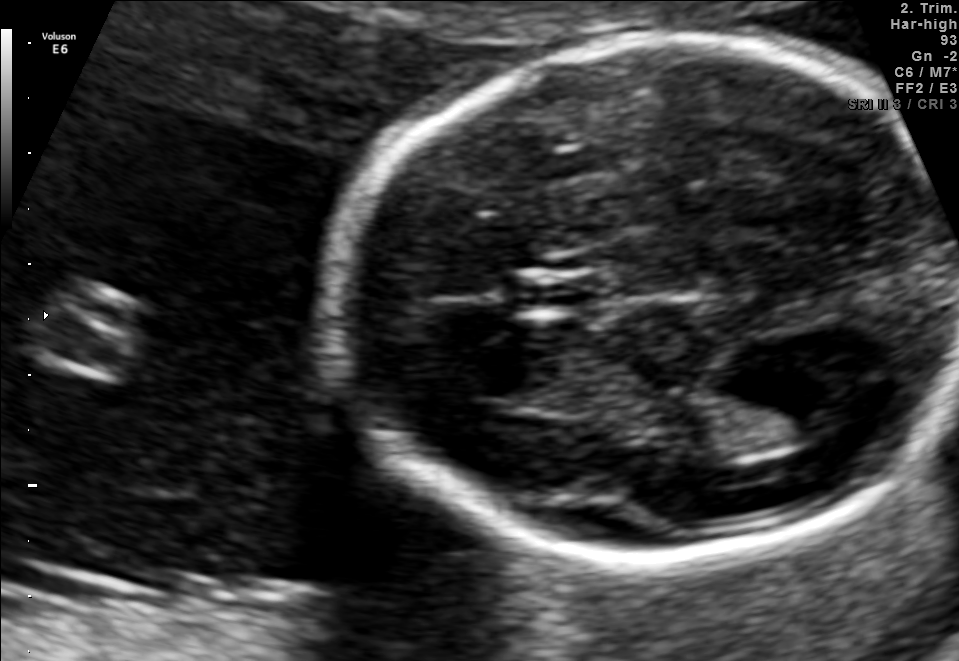
In this fetal brain, trans-thalamic plane, give the bounding box of the lateral ventricle.

[696,373,843,467]